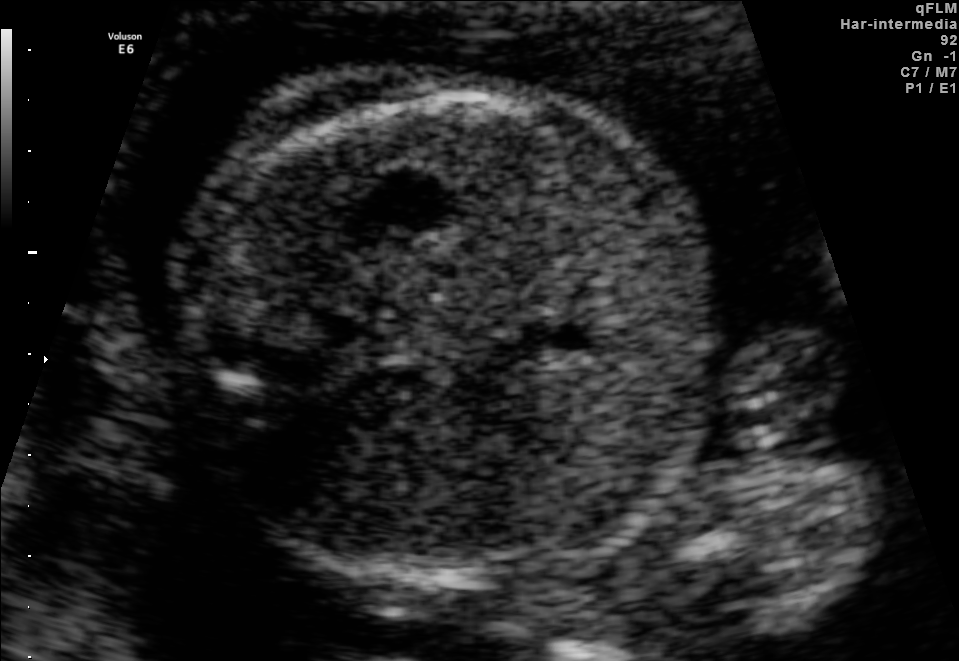
Identify the standard plane in this ultrasound image: fetal abdomen, fetal brain, fetal femur, fetal thorax, maternal cervix, or other. If it's fetal brain and one of the three standard brain planes (trans-thalamic, trans-cerebellum, trans-ventricular), name which.

Fetal abdomen